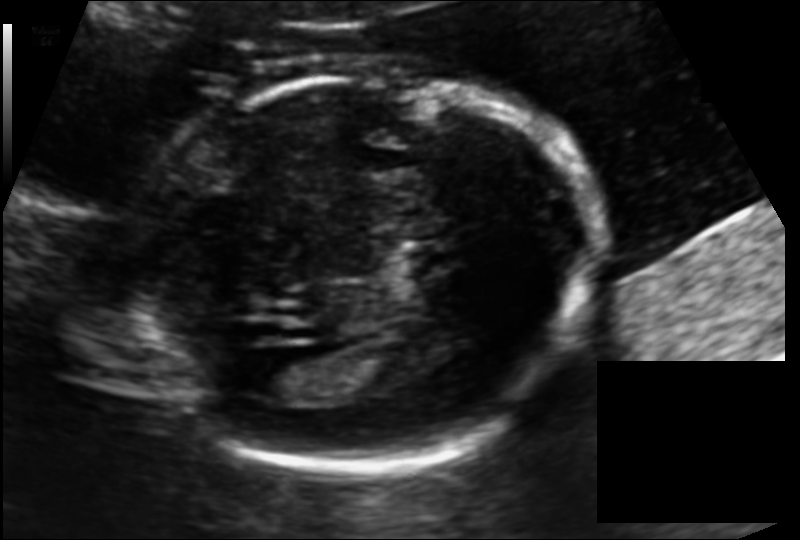
Fetal head ultrasound. Image width: 99.9 mm. Locate the fetal head.

Head: [122,74,596,468]